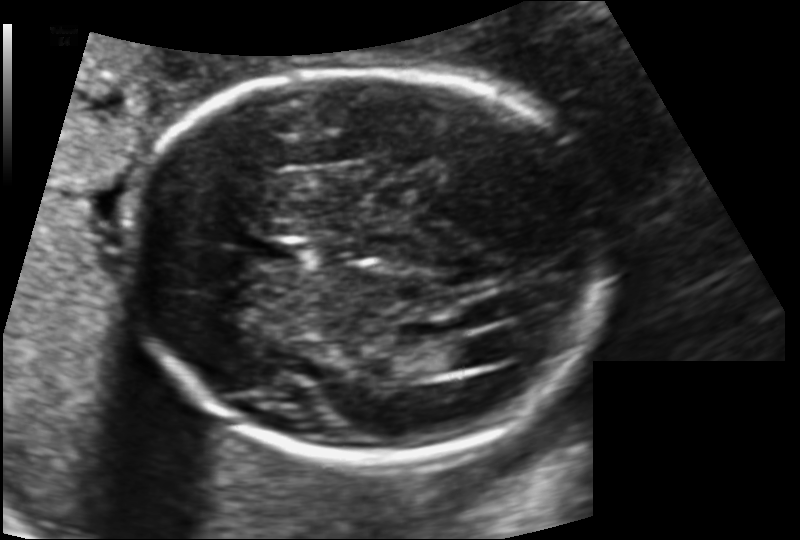
Fetal head ultrasound. Image width: 107.8 mm. Locate the lateral ventricle.

Lateral ventricle: [437,335,492,372]